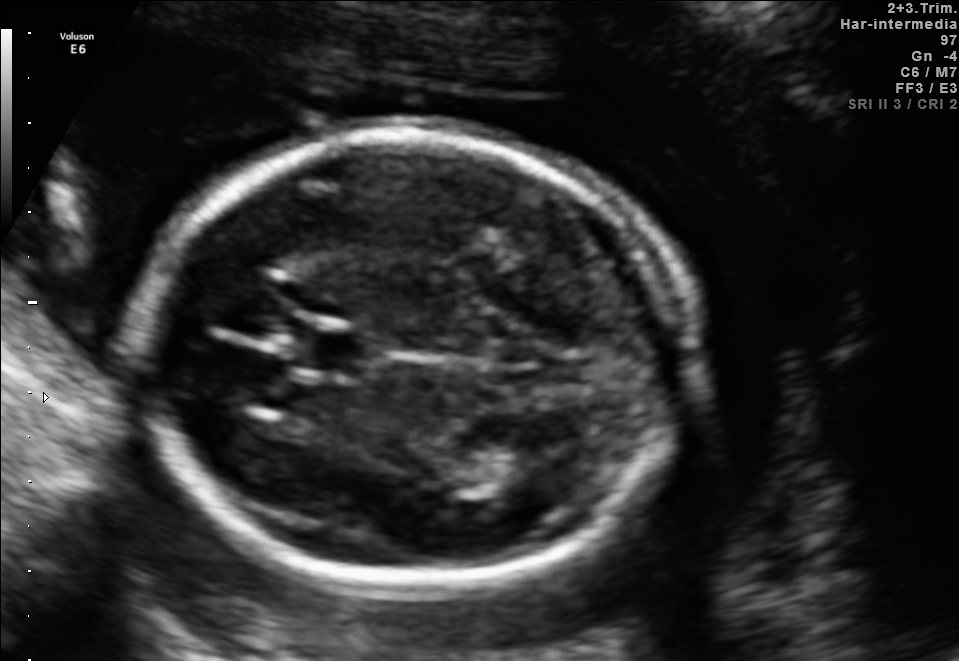
In this fetal brain, trans-thalamic plane, give the bounding box of the fetal head.

[142,133,687,586]